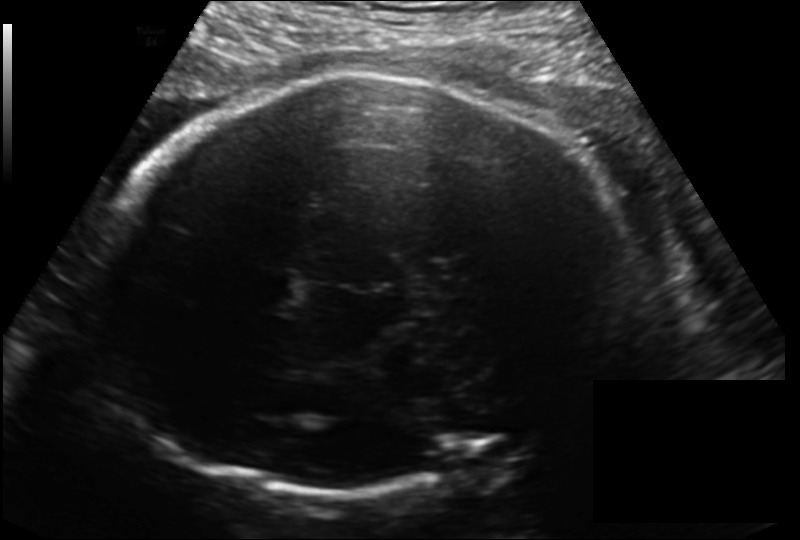
Fetal head ultrasound. Image width: 158.6 mm. Locate the fetal head.

Head: [88,69,624,493]